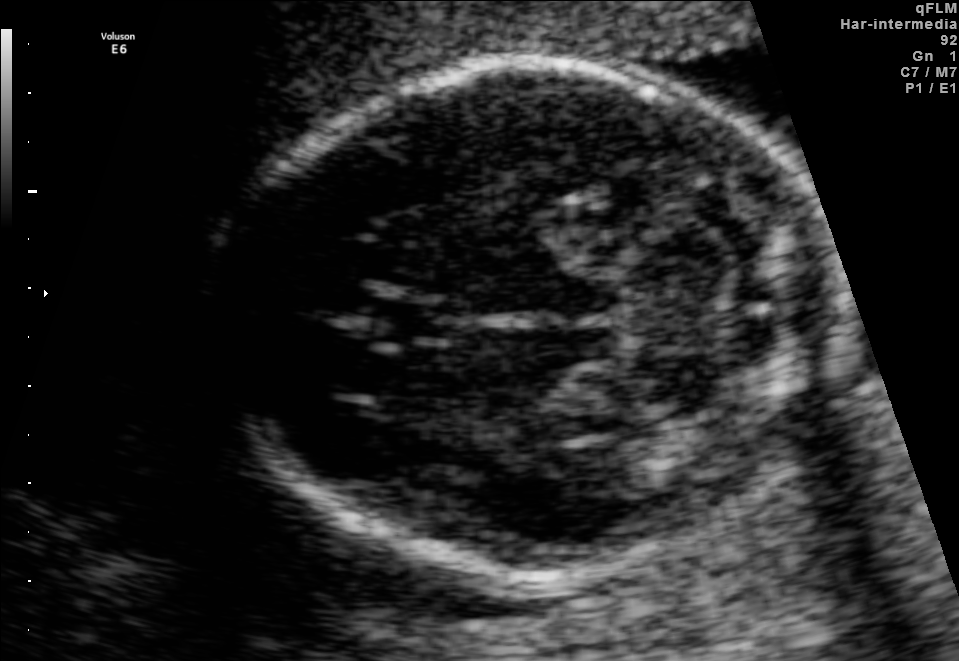
Fetal brain, trans-cerebellum plane. Locate the fetal head.

Head: [229,64,838,575]